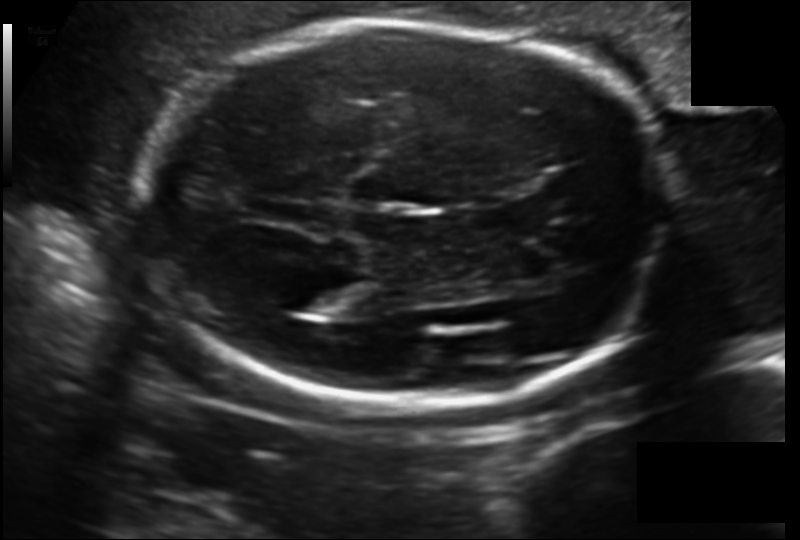
In this fetal head ultrasound, give the bounding box of the fetal head. Image width: 121.4 mm.

[143,19,669,407]